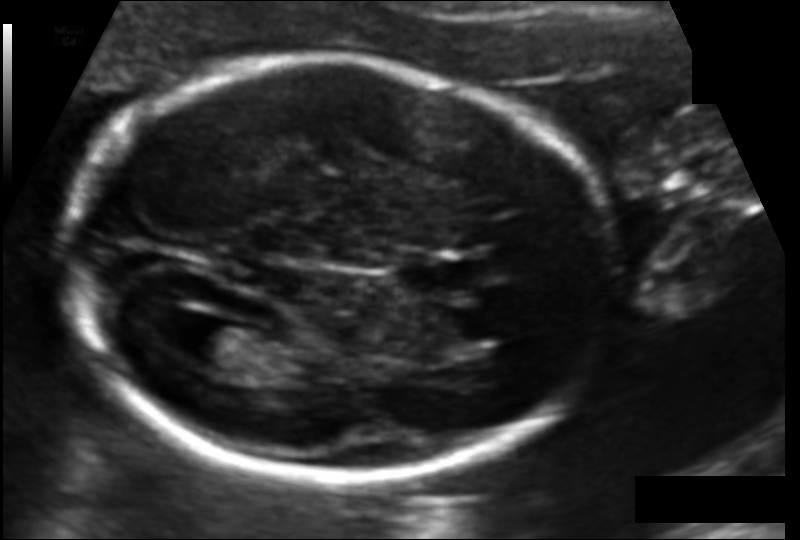
Fetal head ultrasound. Image width: 91.0 mm. Locate the fetal head.

Head: [64,57,616,481]